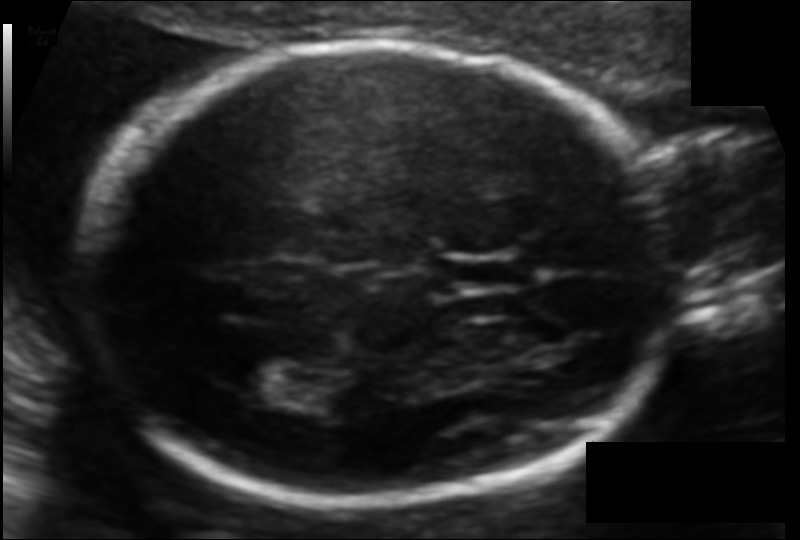
Fetal head ultrasound. Image width: 83.2 mm. Locate the cavum septum pellucidum.

CSP: [434,253,527,290]